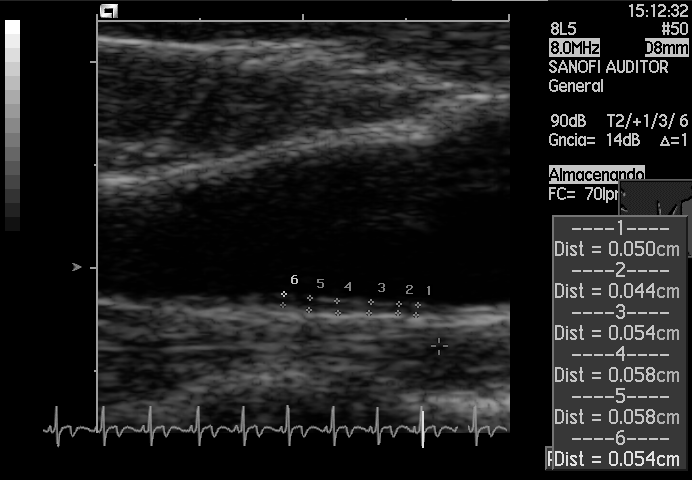
Identify the standard plane in this ultrasound image: fetal abdomen, fetal brain, fetal femur, fetal thorax, maternal cervix, or other. If it's fetal brain and one of the three standard brain planes (trans-thalamic, trans-cerebellum, trans-ventricular), name which.

Other